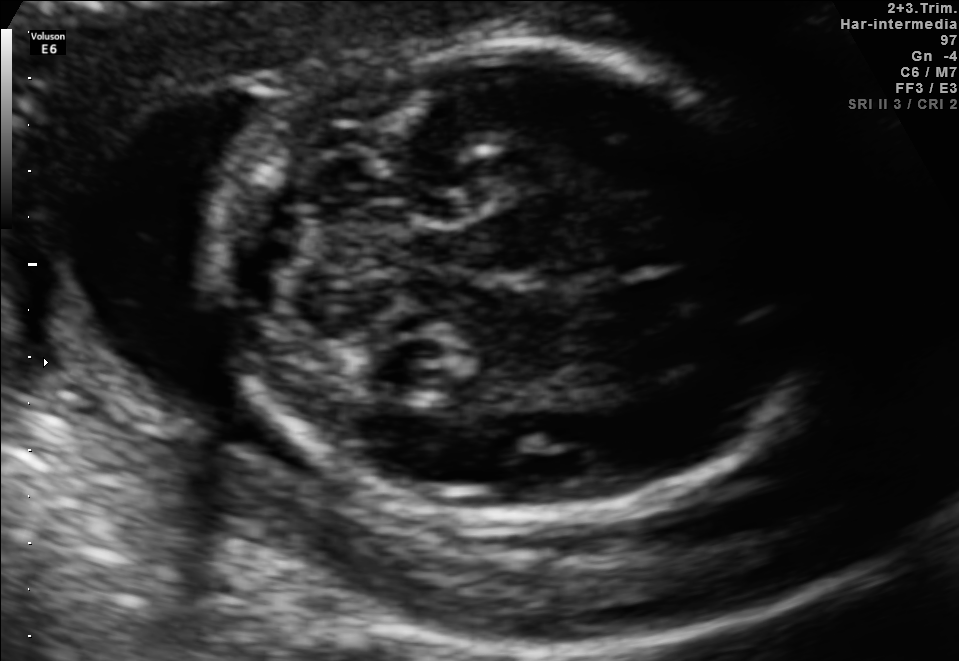
In this fetal brain, trans-cerebellum plane, give the bounding box of the fetal head.

[212,42,831,515]